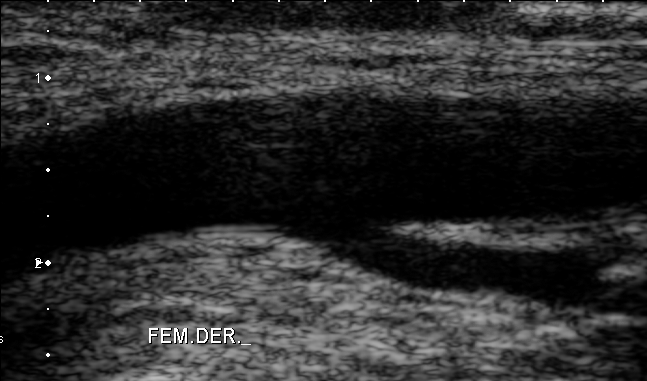
Classify this ultrasound image as one of these — fetal abdomen, fetal brain, fetal femur, fetal thorax, maternal cervix, or other. If it's fetal brain and one of the three standard brain planes (trans-thalamic, trans-cerebellum, trans-ventricular), name which.

Other